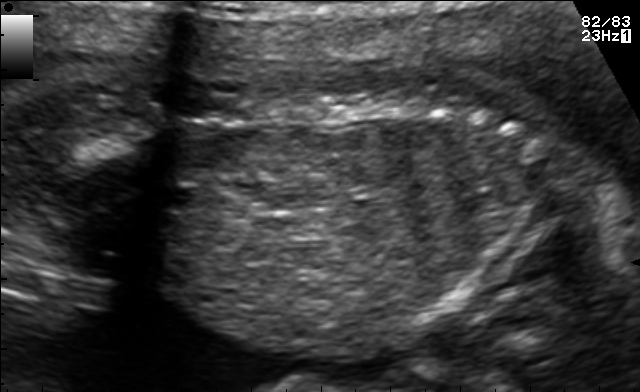
Classify this ultrasound image as one of these — fetal abdomen, fetal brain, fetal femur, fetal thorax, maternal cervix, or other. If it's fetal brain and one of the three standard brain planes (trans-thalamic, trans-cerebellum, trans-ventricular), name which.

Other